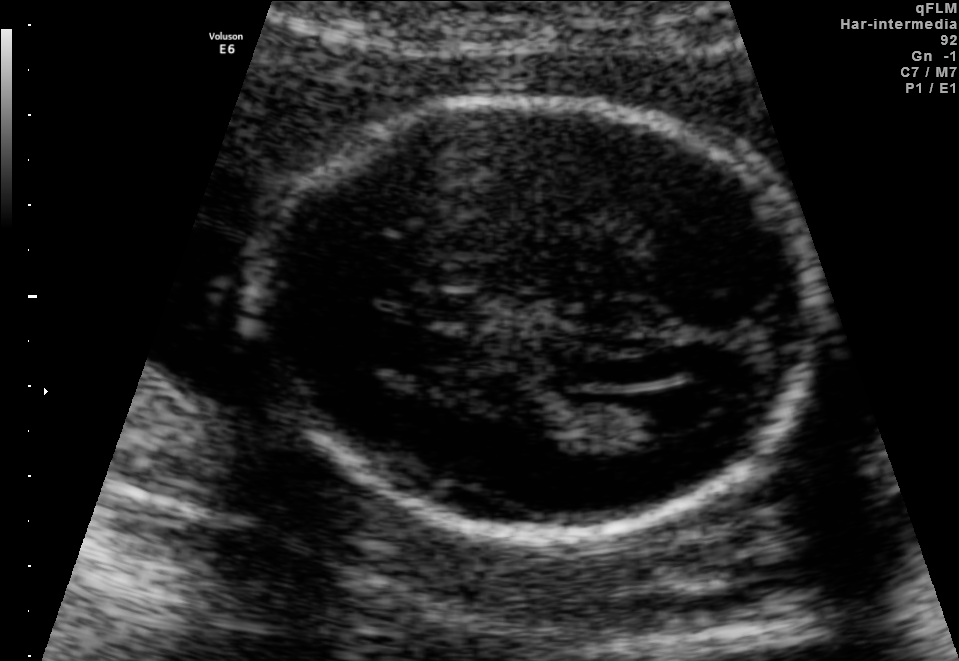
Fetal brain, trans-ventricular plane. Locate the fetal head and, if visible, the cavum septum pellucidum (CSP) and lateral ventricle (LV). Give bounding boxes as [x1,y1,x2,y2].

Head: [238,91,829,544]
CSP: [385,283,497,332]
Lateral ventricle: [616,384,711,450]